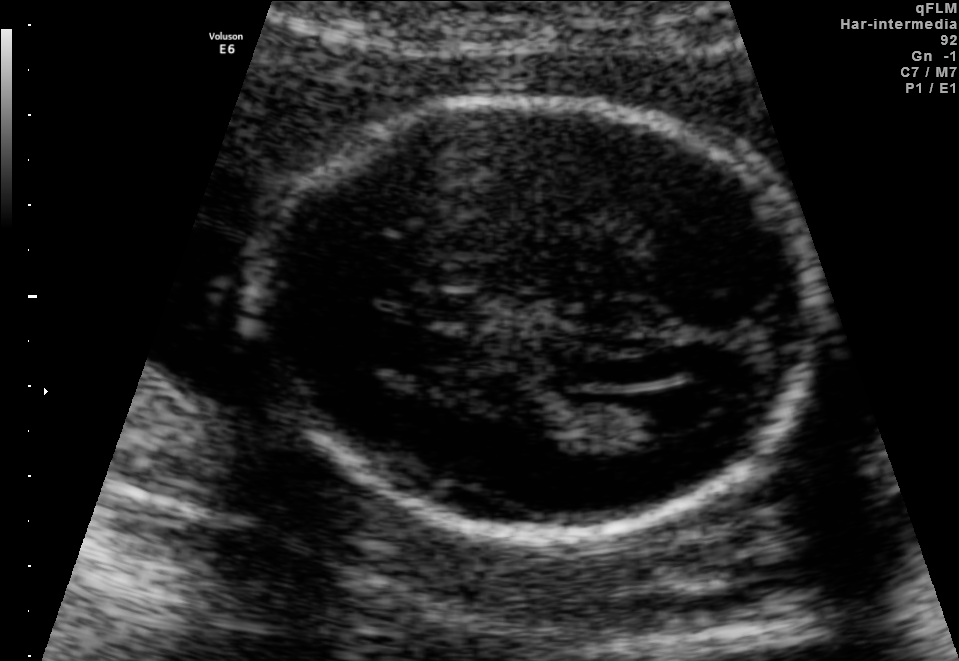
In this fetal brain, trans-ventricular plane, give the bounding box of the fetal head.

[238,91,829,544]